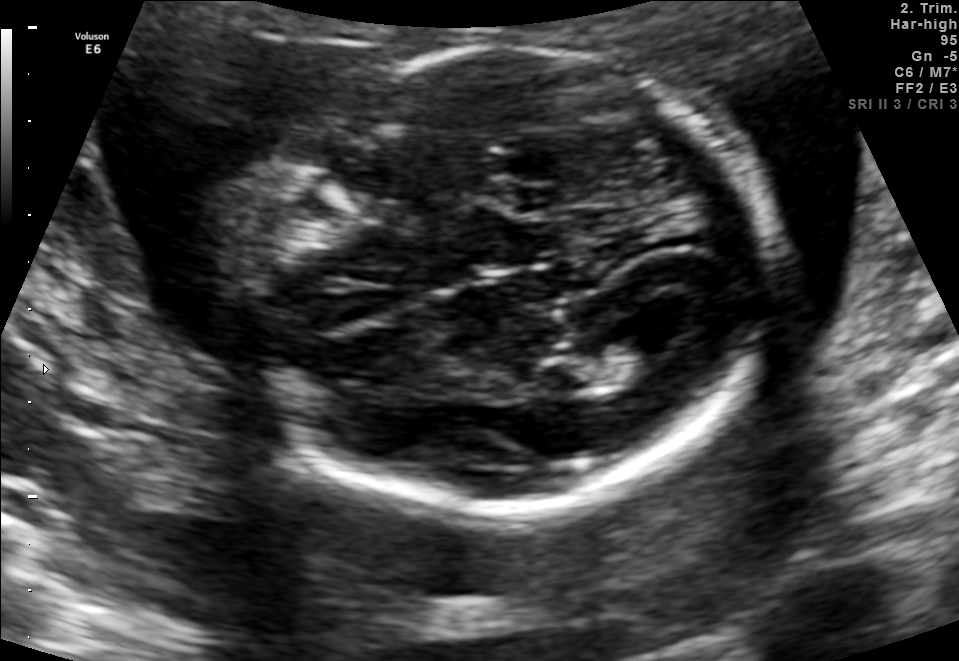
Fetal brain, trans-ventricular plane. Give [x1,y1,x2,y2] bounding boxes for each visible structure among: fetal head, CSP, LV.

Head: [216,42,787,519]